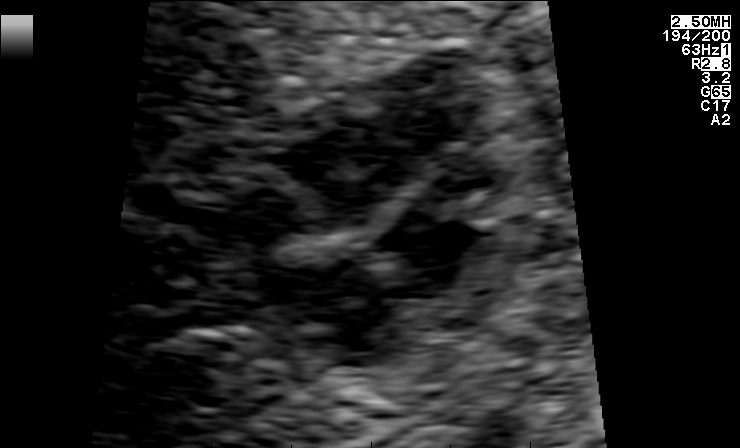
Classify this ultrasound image as one of these — fetal abdomen, fetal brain, fetal femur, fetal thorax, maternal cervix, or other. If it's fetal brain and one of the three standard brain planes (trans-thalamic, trans-cerebellum, trans-ventricular), name which.

Fetal thorax